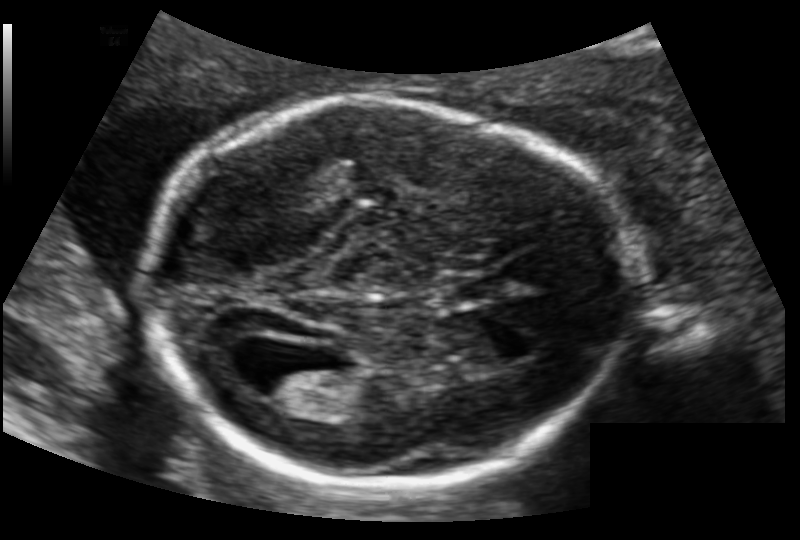
Estimate the fetal head circumference from this 2D ultrasound. Image width: 100.7 mm.

Head circumference: 178.3 mm.